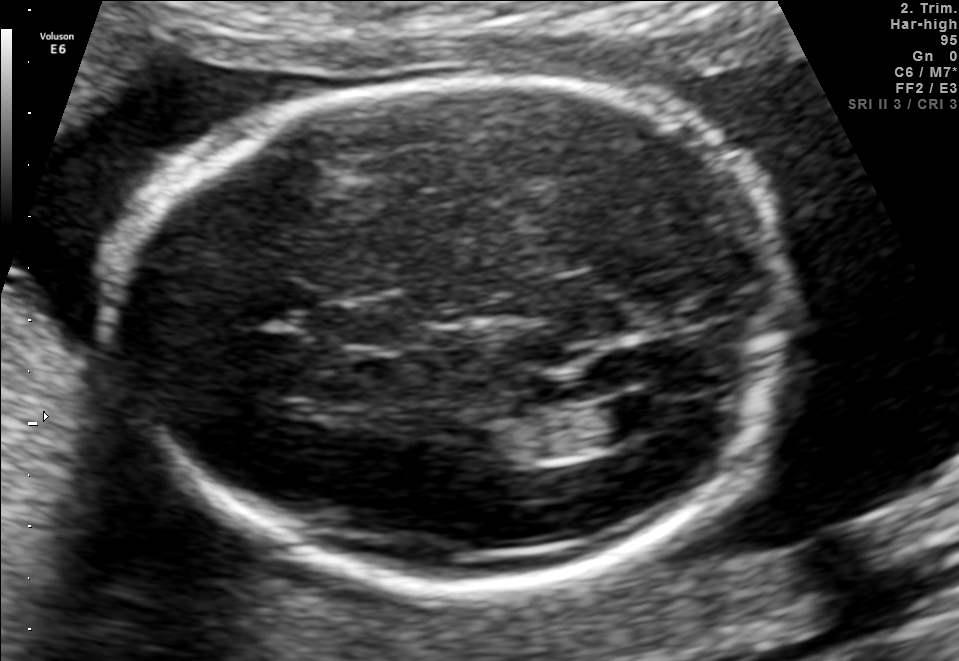
Fetal brain, trans-ventricular plane. Give [x1,y1,x2,y2] bounding boxes for each visible structure among: fetal head, CSP, LV.

Head: [103,80,786,587]
CSP: [316,301,426,347]
Lateral ventricle: [592,380,680,448]